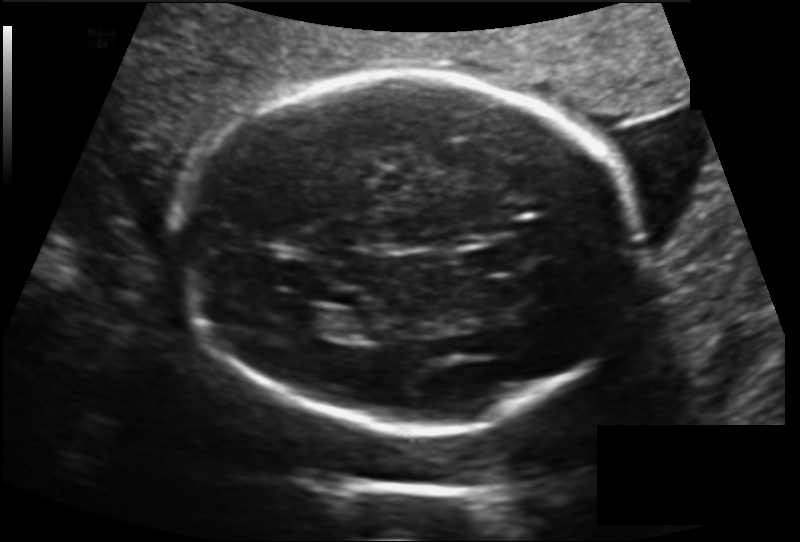
Fetal head ultrasound. Image width: 127.7 mm. Locate the fetal head.

Head: [175,71,645,421]